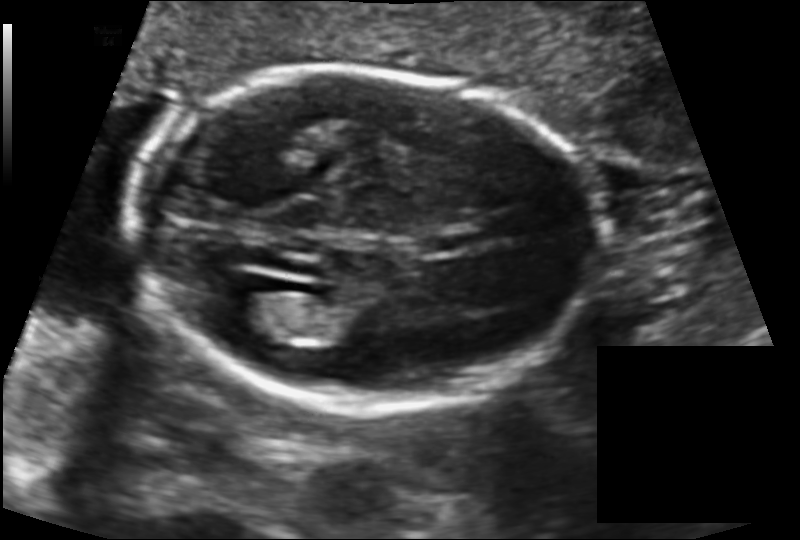
In this fetal head ultrasound, give the bounding box of the lateral ventricle. Image width: 105.0 mm.

[220,294,293,340]